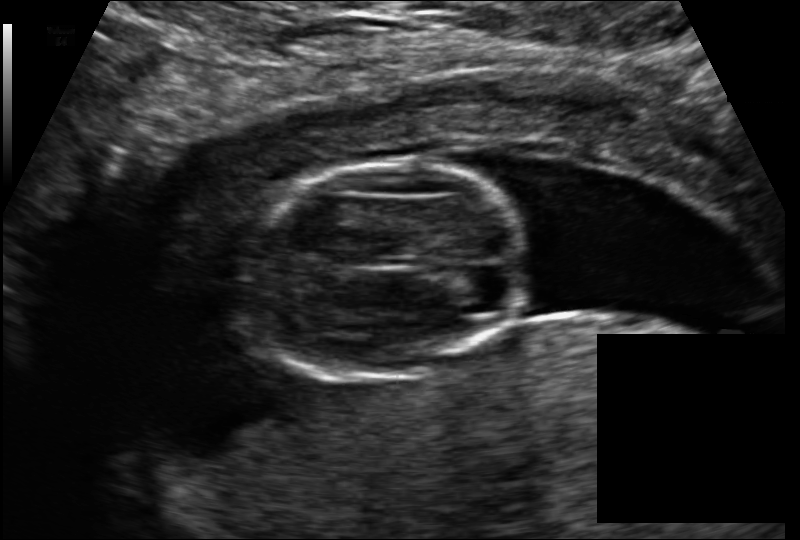
Estimate the fetal head circumference from this 2D ultrasound. Image width: 91.0 mm.

Head circumference: 94.8 mm.